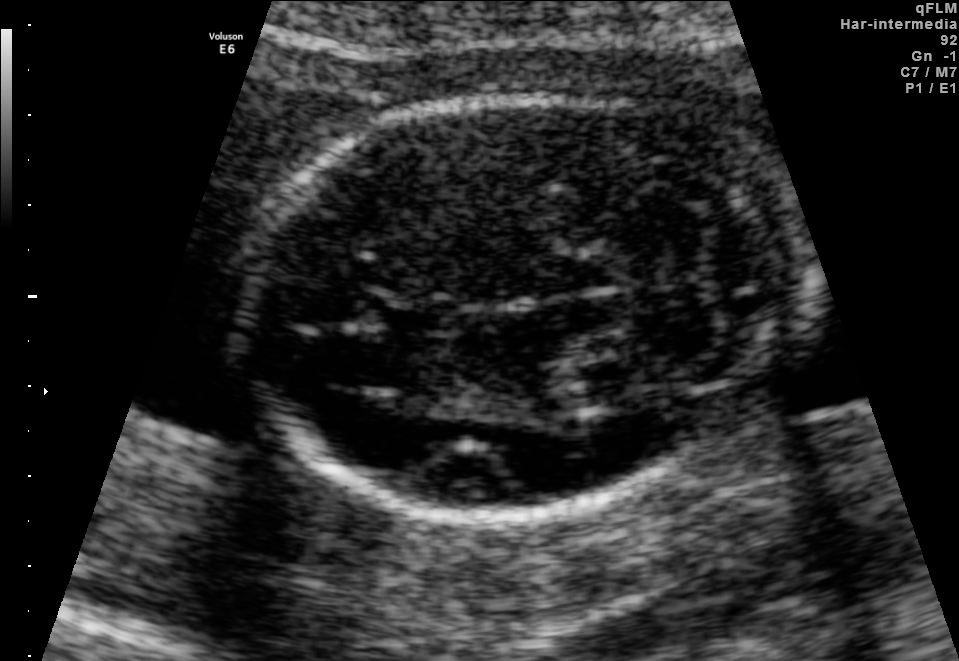
Fetal brain, trans-cerebellum plane. Where is the cavum septum pellucidum?

CSP bounding box: [365,295,448,337]